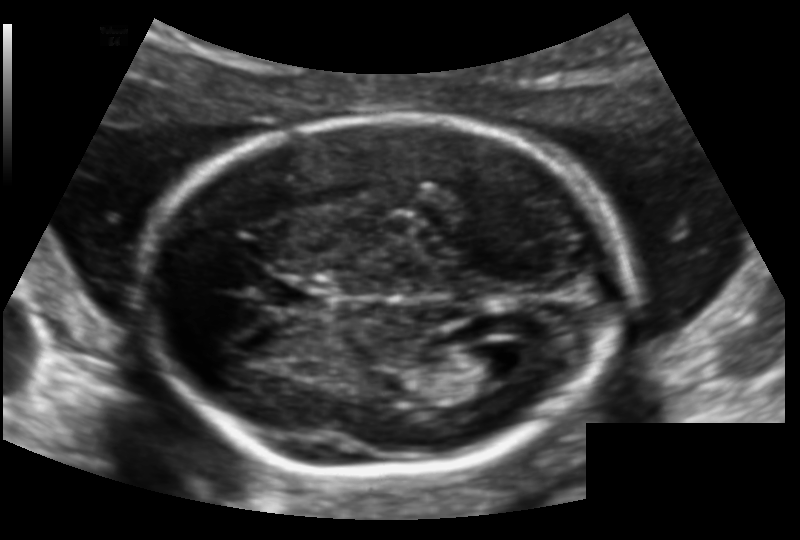
Fetal head ultrasound. Image width: 102.0 mm. Locate the cavum septum pellucidum.

CSP: [266,276,325,313]